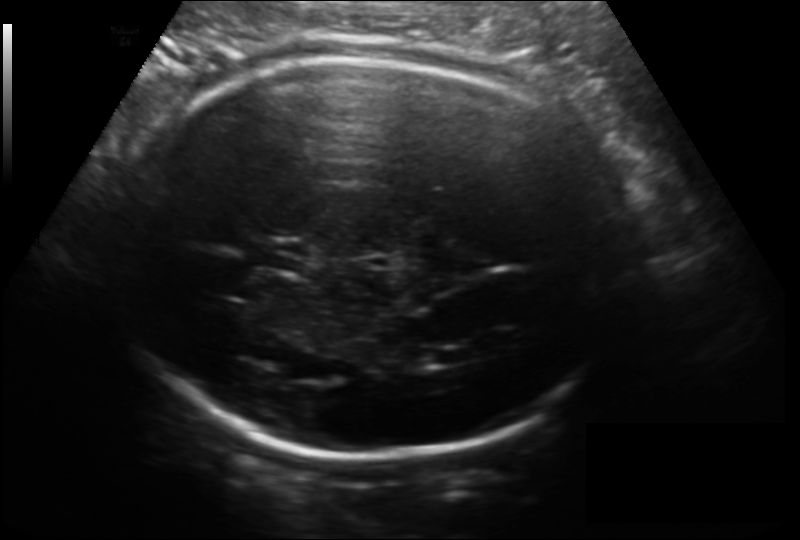
Estimate the fetal head circumference from this 2D ultrasound. Image width: 133.1 mm.

Head circumference: 243.1 mm.